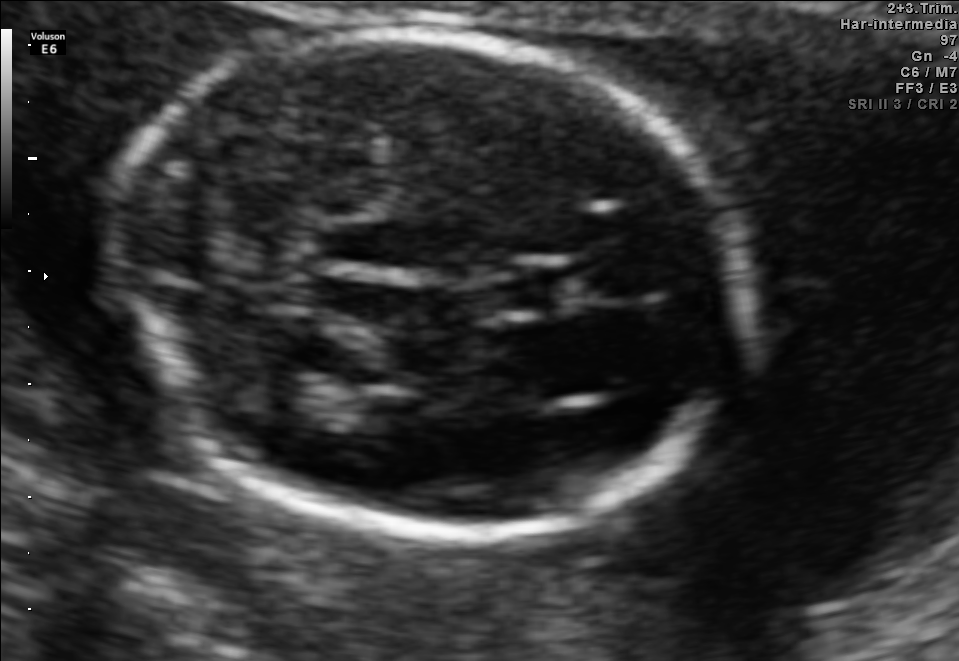
Fetal brain, trans-thalamic plane. Locate the cavum septum pellucidum.

CSP: [492,268,559,307]